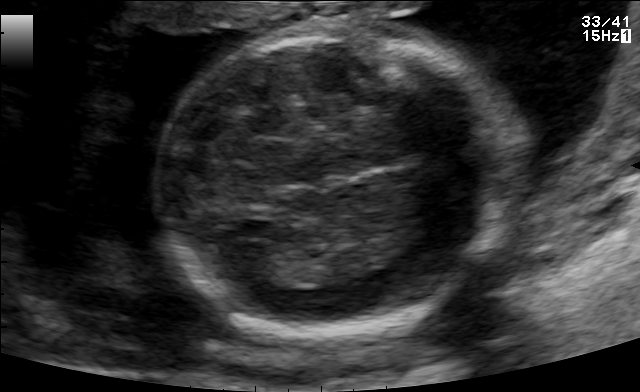
Fetal brain, trans-thalamic plane. Locate the fetal head and, if visible, the cavum septum pellucidum (CSP) and lateral ventricle (LV). Give bounding boxes as [x1,y1,x2,y2].

Head: [163,27,503,337]